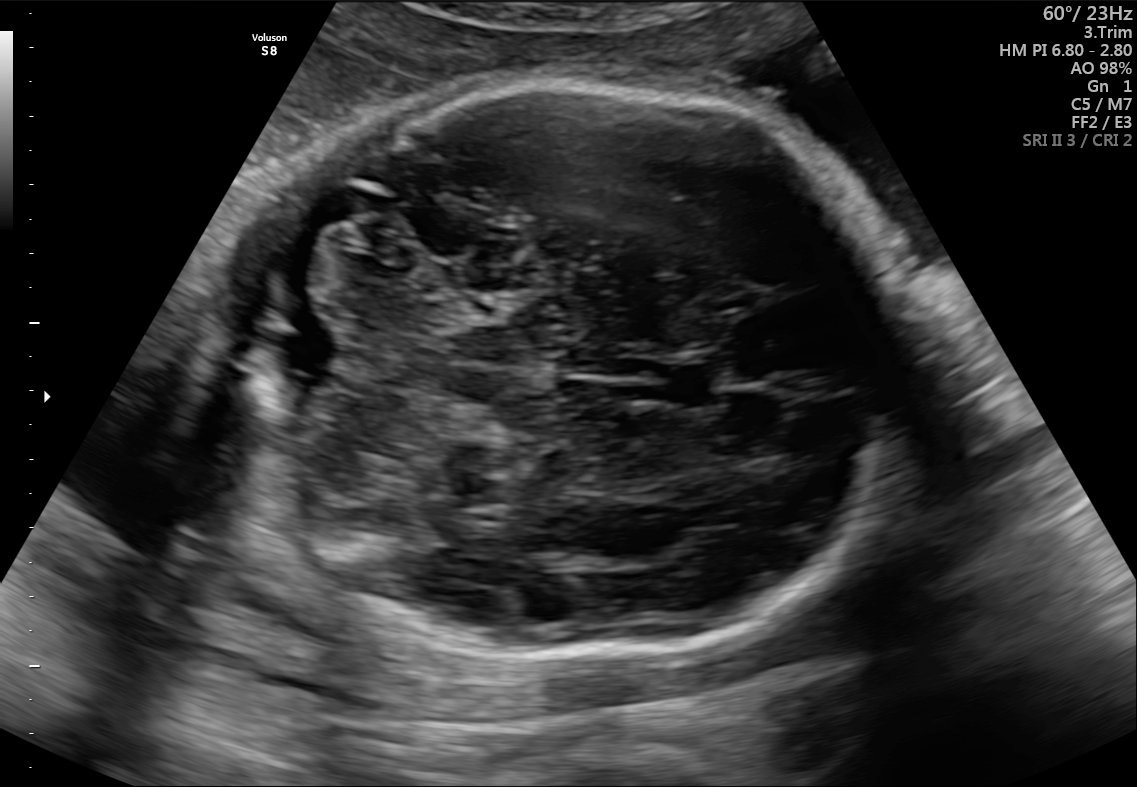
Fetal brain, trans-cerebellum plane. Give [x1,y1,x2,y2] bounding boxes for each visible structure among: fetal head, CSP, LV.

Head: [209,81,909,663]
CSP: [650,356,725,406]